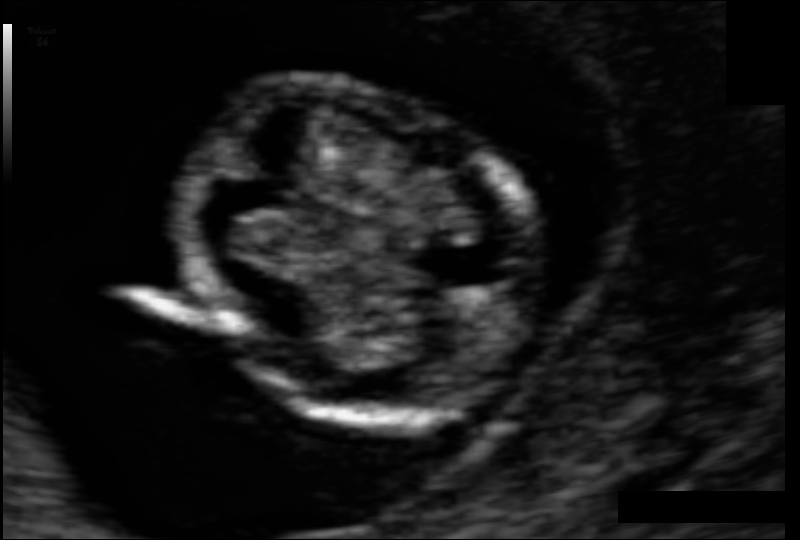
From this fetal ultrasound, estimate the head circumference (image width 47.3 mm).

Head circumference: 67.5 mm.